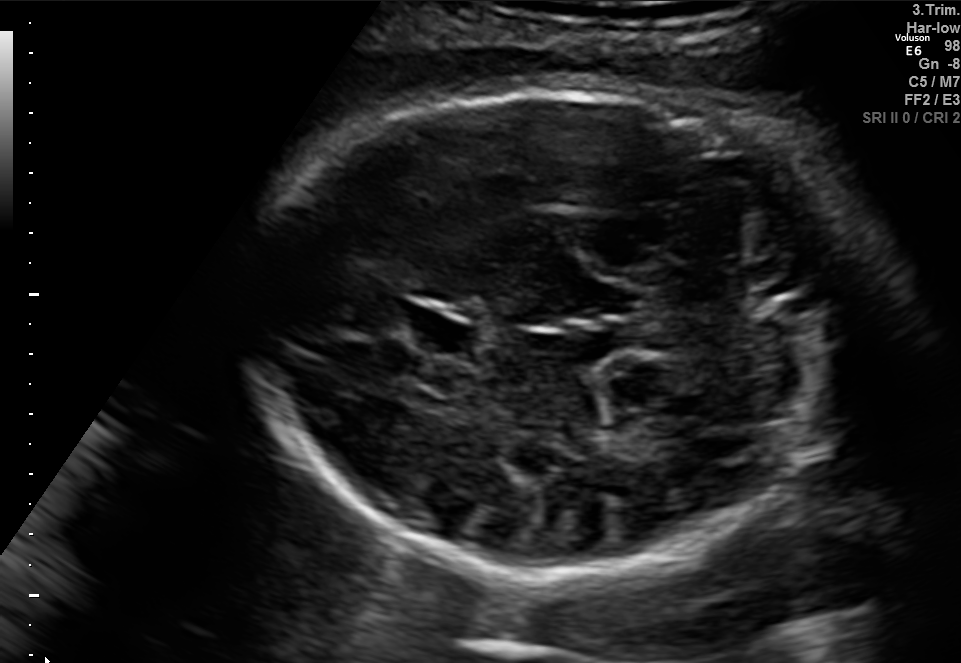
Fetal brain, trans-cerebellum plane. Give [x1,y1,x2,y2] bounding boxes for each visible structure among: fetal head, CSP, LV.

Head: [254,88,836,575]
CSP: [391,296,480,364]